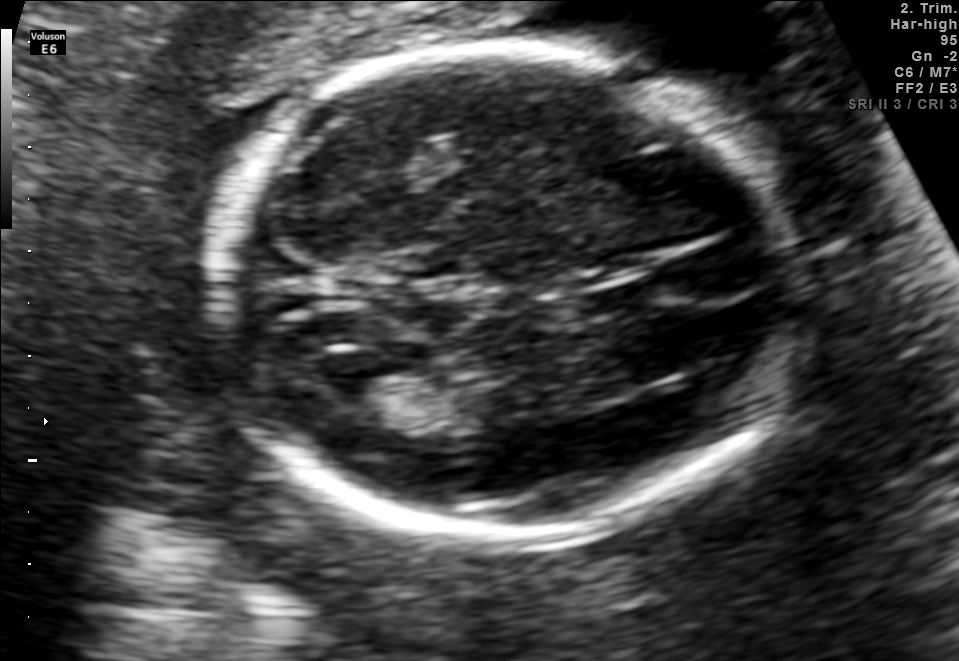
Fetal brain, trans-ventricular plane. Give [x1,y1,x2,y2] bounding boxes for each visible structure among: fetal head, CSP, LV.

Head: [192,37,825,550]
CSP: [581,270,667,321]
Lateral ventricle: [301,333,393,412]